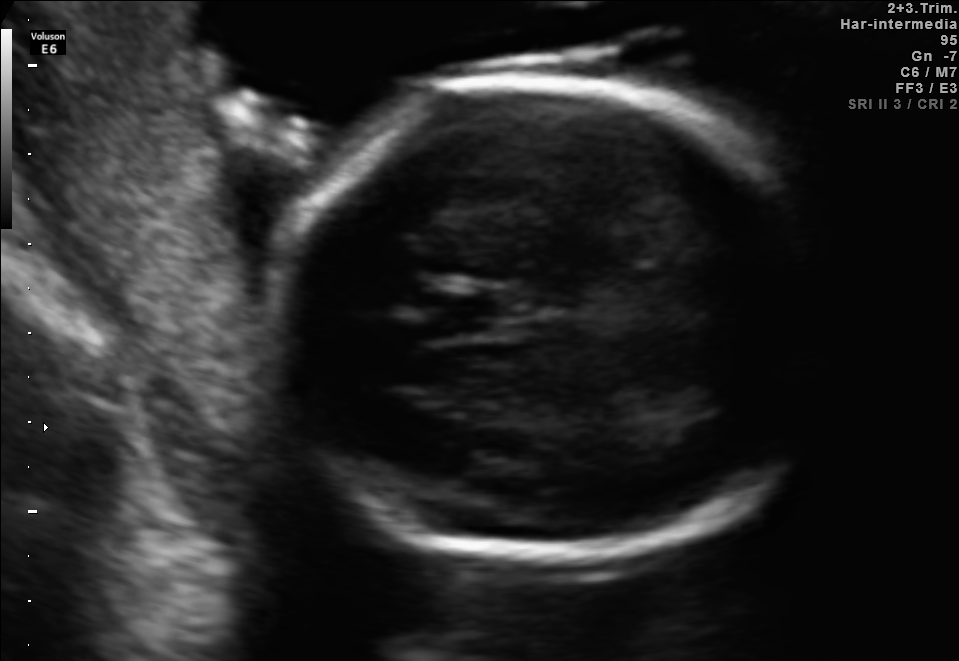
Fetal brain, trans-thalamic plane. Where is the cavum septum pellucidum?

CSP bounding box: [427,290,503,337]